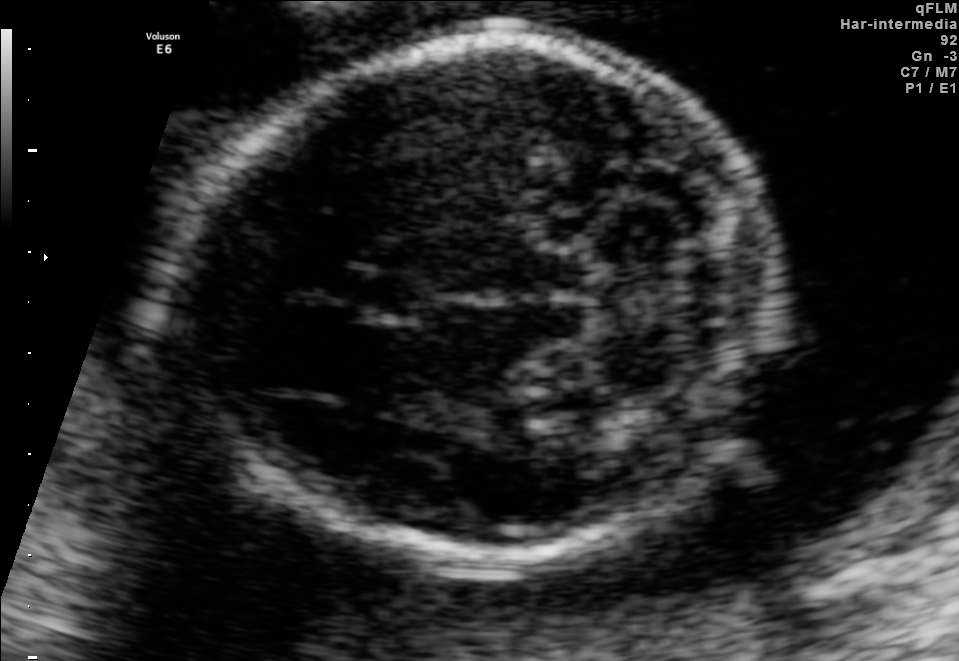
In this fetal brain, trans-cerebellum plane, give the bounding box of the cavum septum pellucidum.

[344,265,433,327]